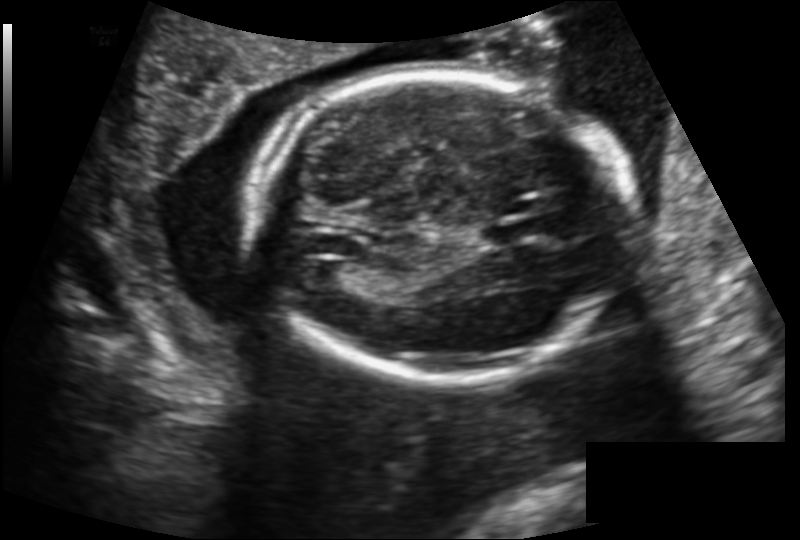
Fetal head ultrasound. Image width: 127.5 mm. Locate the cavum septum pellucidum.

CSP: [480,216,536,248]